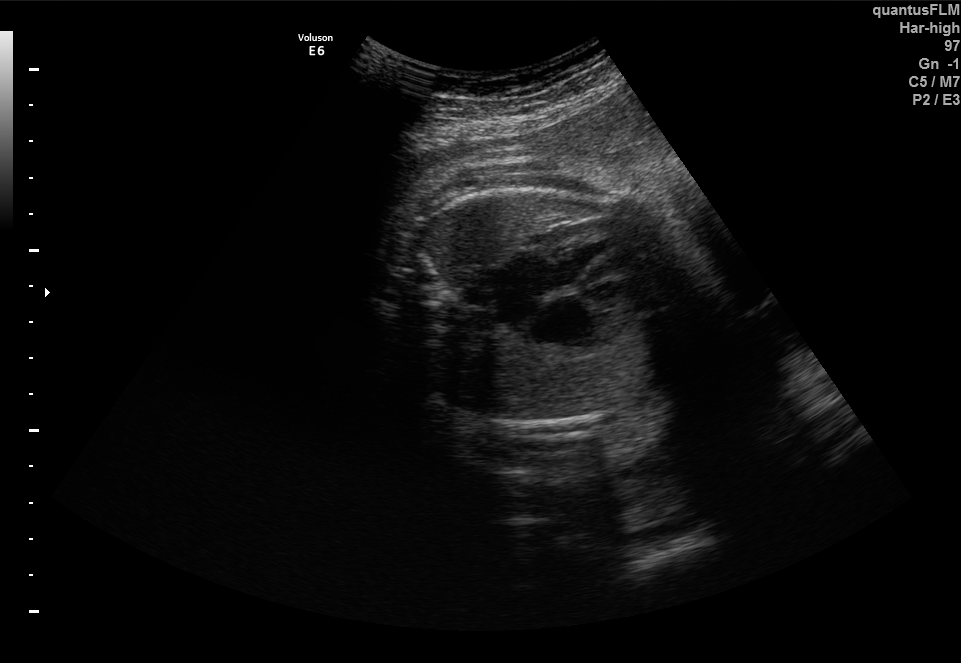
Identify the standard plane in this ultrasound image: fetal abdomen, fetal brain, fetal femur, fetal thorax, maternal cervix, or other. If it's fetal brain and one of the three standard brain planes (trans-thalamic, trans-cerebellum, trans-ventricular), name which.

Fetal thorax